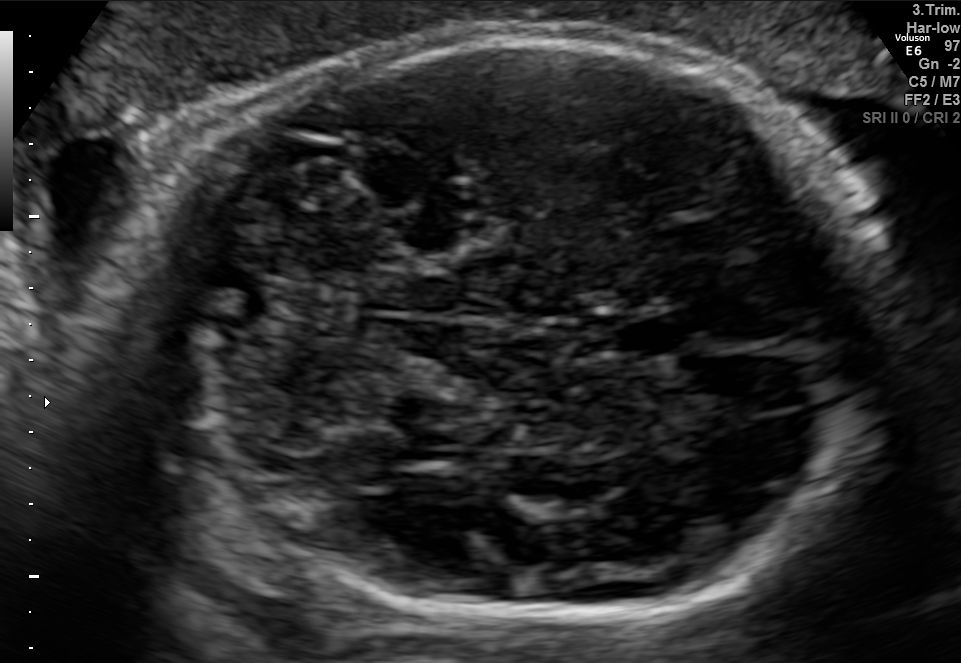
Fetal brain, trans-cerebellum plane. Locate the fetal head and, if visible, the cavum septum pellucidum (CSP) and lateral ventricle (LV). Give bounding boxes as [x1,y1,x2,y2].

Head: [124,35,899,626]
CSP: [604,303,701,370]